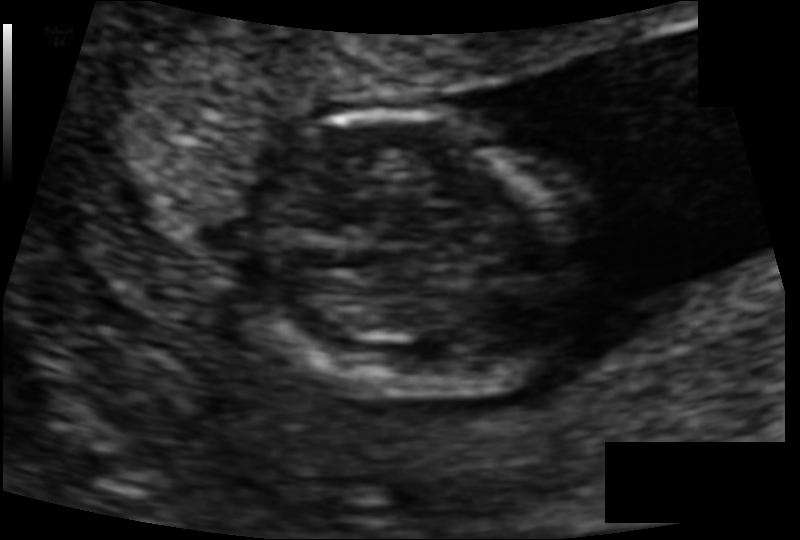
Fetal head ultrasound. Image width: 62.1 mm. Where is the fetal head?

Head bounding box: [247,114,596,399]